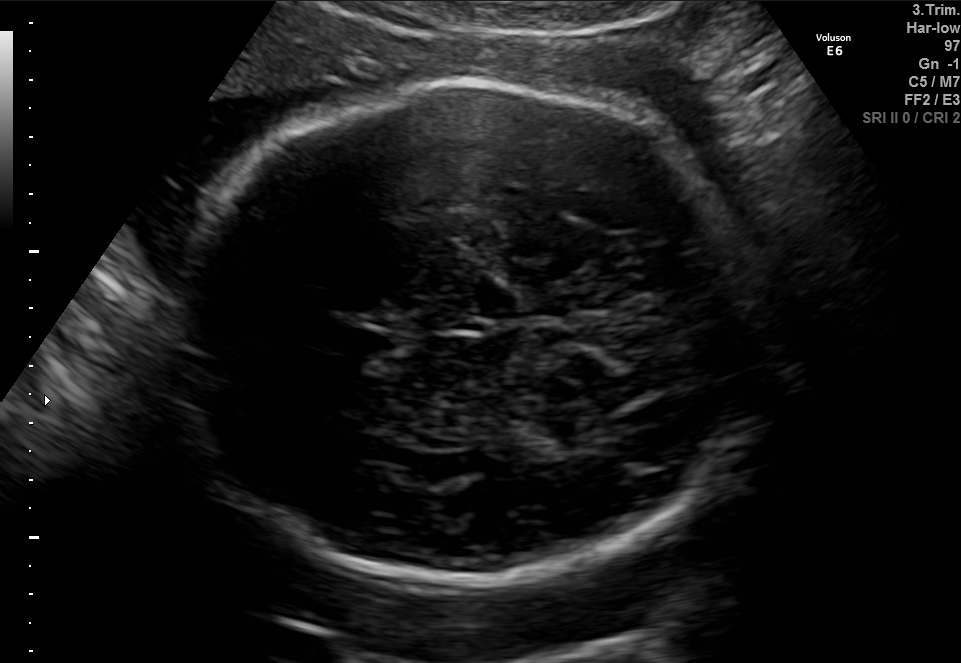
Fetal brain, trans-thalamic plane. Give [x1,y1,x2,y2] bounding boxes for each visible structure among: fetal head, CSP, LV.

Head: [174,82,775,587]
CSP: [347,328,395,357]